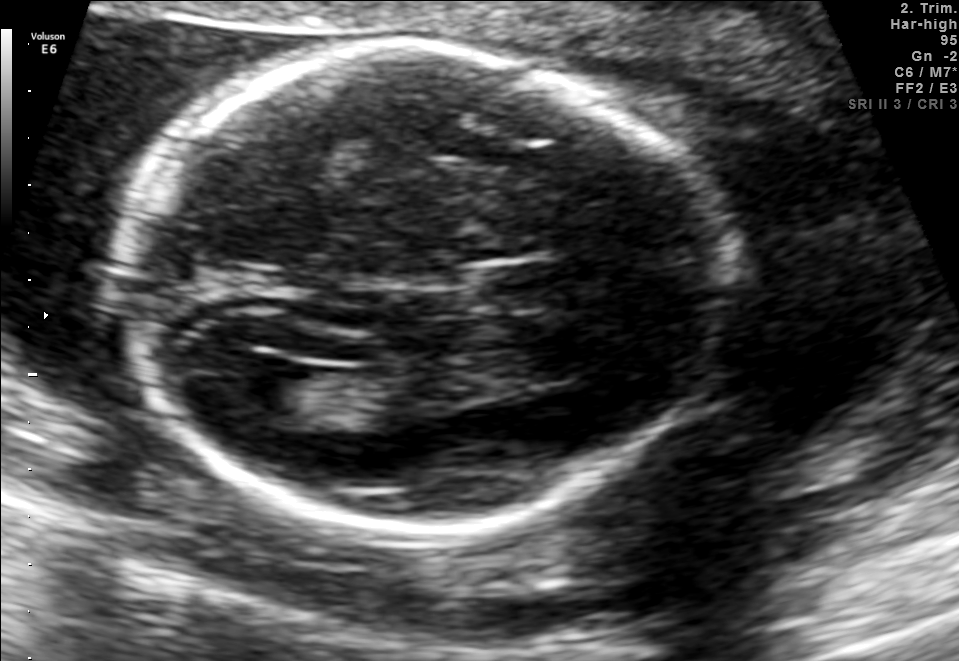
Fetal brain, trans-ventricular plane. Locate the fetal head and, if visible, the cavum septum pellucidum (CSP) and lateral ventricle (LV). Give bounding boxes as [x1,y1,x2,y2].

Head: [106,33,747,548]
CSP: [480,261,553,310]
Lateral ventricle: [221,359,313,418]